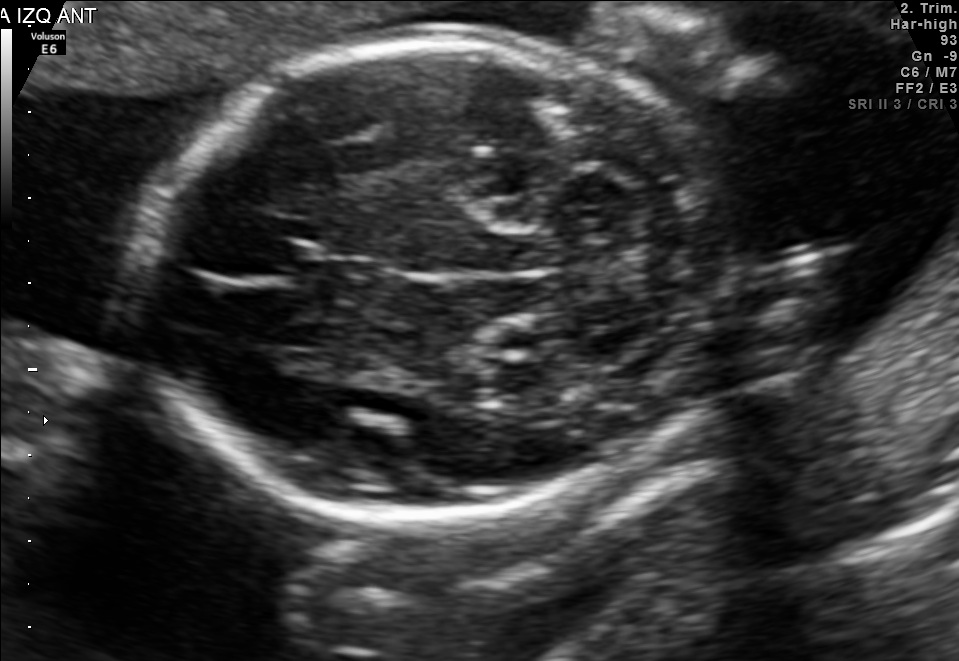
Fetal brain, trans-cerebellum plane. Locate the fetal head and, if visible, the cavum septum pellucidum (CSP) and lateral ventricle (LV). Give bounding boxes as [x1,y1,x2,y2].

Head: [139,33,740,520]